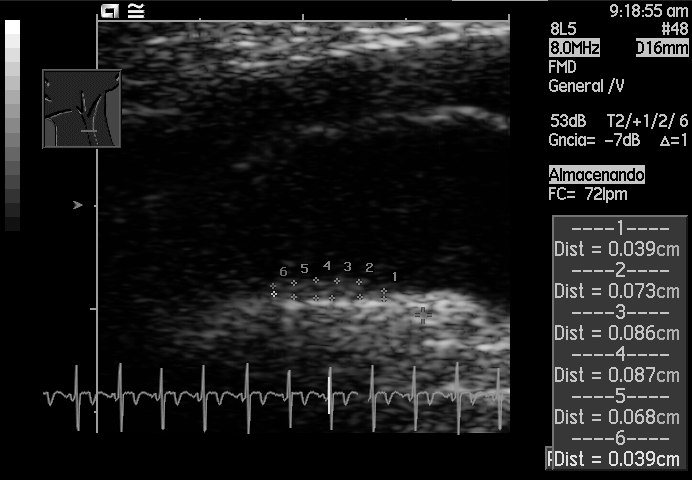
Classify this ultrasound image as one of these — fetal abdomen, fetal brain, fetal femur, fetal thorax, maternal cervix, or other. If it's fetal brain and one of the three standard brain planes (trans-thalamic, trans-cerebellum, trans-ventricular), name which.

Other